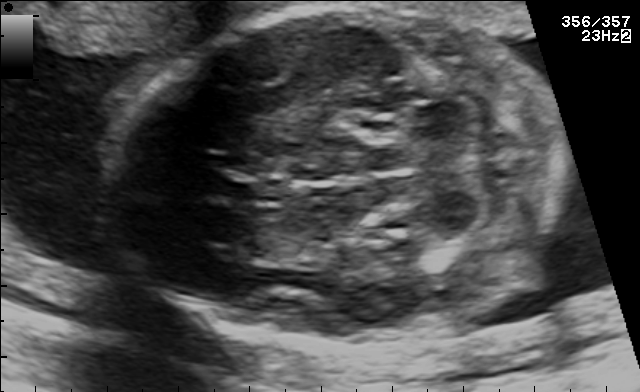
Classify this ultrasound image as one of these — fetal abdomen, fetal brain, fetal femur, fetal thorax, maternal cervix, or other. If it's fetal brain and one of the three standard brain planes (trans-thalamic, trans-cerebellum, trans-ventricular), name which.

Fetal brain (trans-cerebellum plane)